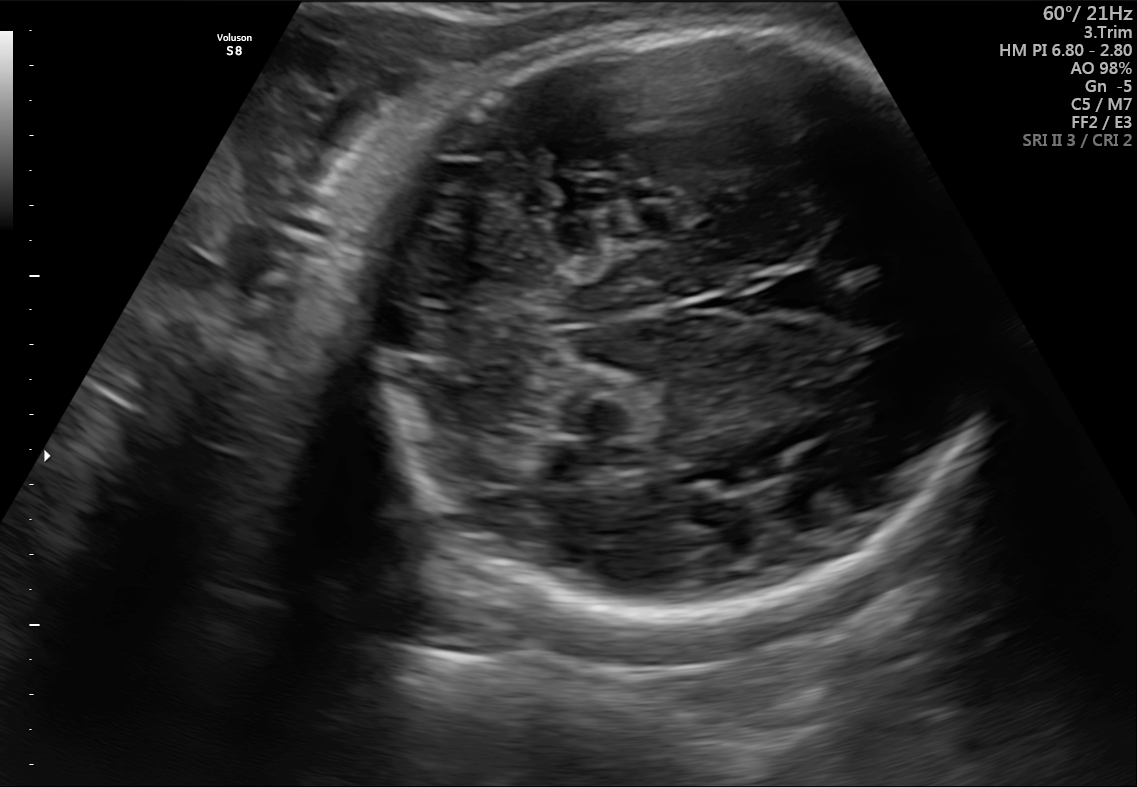
In this fetal brain, trans-cerebellum plane, give the bounding box of the fetal head.

[318,27,973,617]